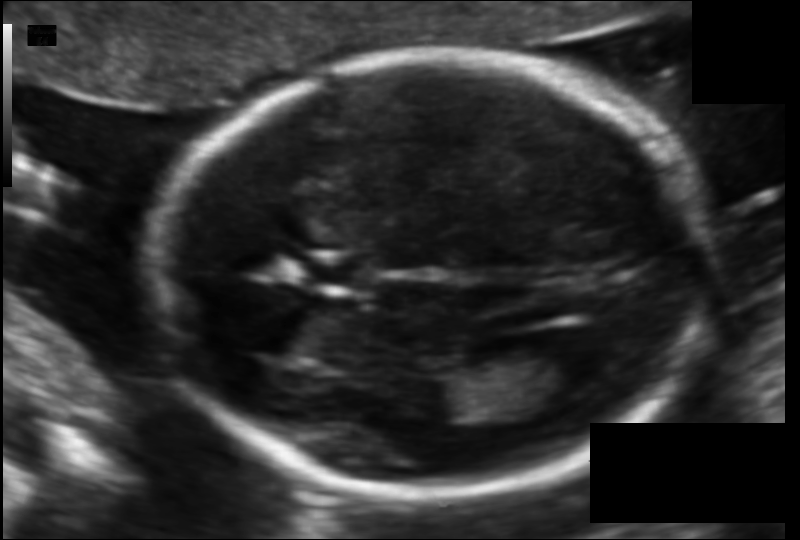
In this fetal head ultrasound, give the bounding box of the cavum septum pellucidum. Image width: 83.8 mm.

[306,254,374,289]